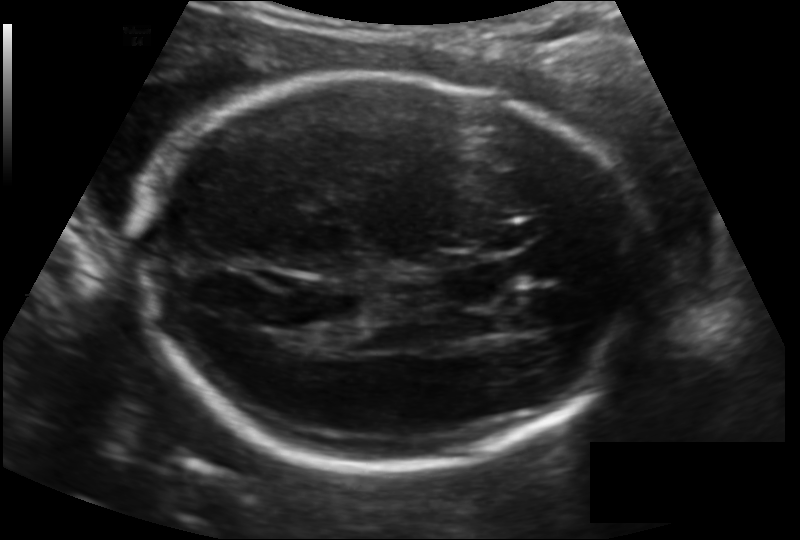
Estimate the fetal head circumference from this 2D ultrasound. Image width: 118.2 mm.

Head circumference: 215.5 mm.